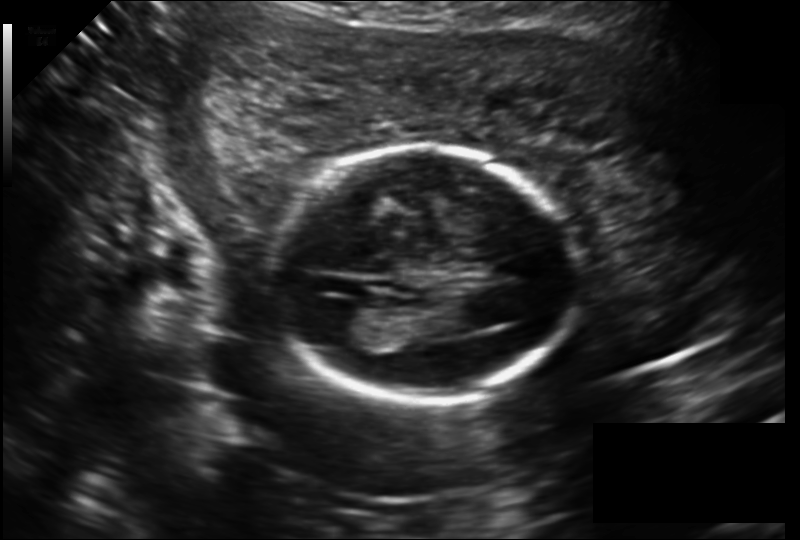
Fetal head ultrasound. Image width: 142.0 mm. Locate the fetal head.

Head: [269,146,574,404]